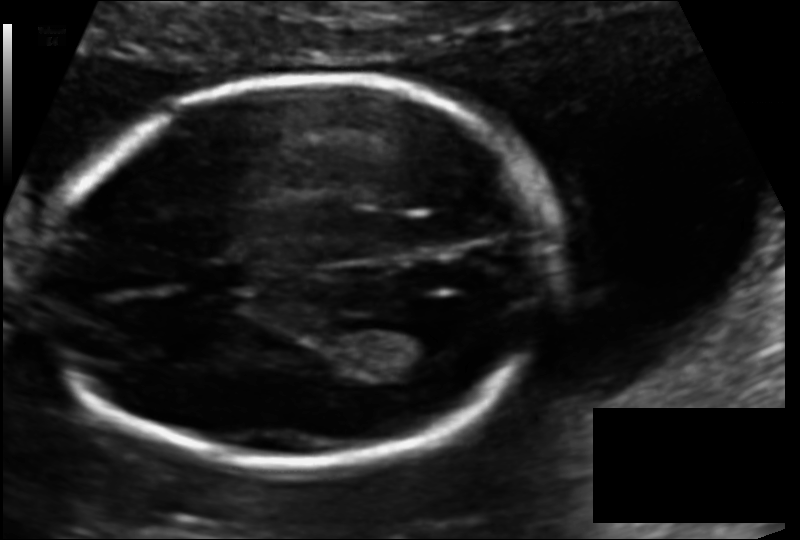
Fetal head ultrasound. Image width: 90.5 mm. Give [x1,y1,x2,y2] bounding boxes for each visible structure among: fetal head, CSP, LV.

Head: [53,79,549,466]
CSP: [180,258,252,300]
Lateral ventricle: [355,310,450,374]